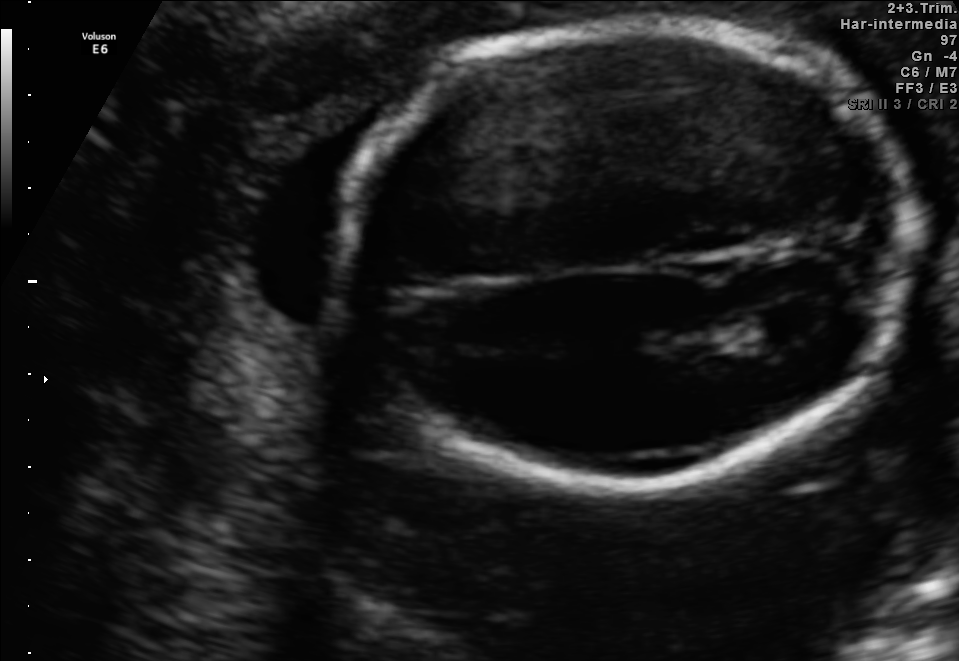
Which standard ultrasound plane is shown: fetal abdomen, fetal brain, fetal femur, fetal thorax, maternal cervix, or other? If it's fetal brain and one of the three standard brain planes (trans-thalamic, trans-cerebellum, trans-ventricular), name which.

Fetal brain (trans-ventricular plane)